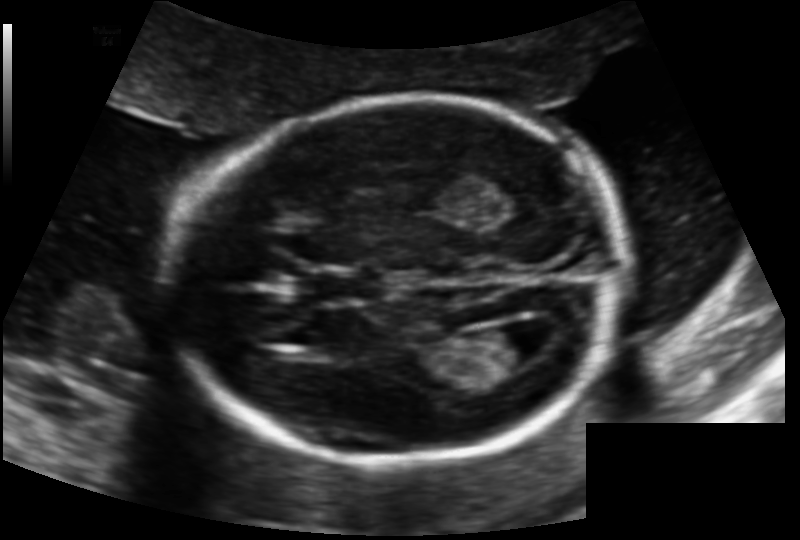
In this fetal head ultrasound, give the bounding box of the fetal head. Image width: 104.9 mm.

[174,97,624,464]